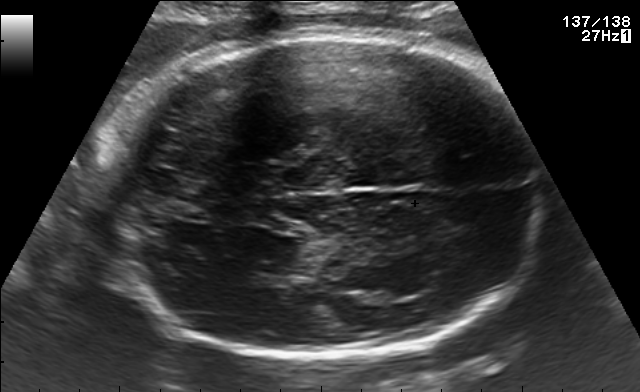
Fetal brain, trans-thalamic plane. Give [x1,y1,x2,y2] bounding boxes for each visible structure among: fetal head, CSP, LV.

Head: [97,34,543,361]